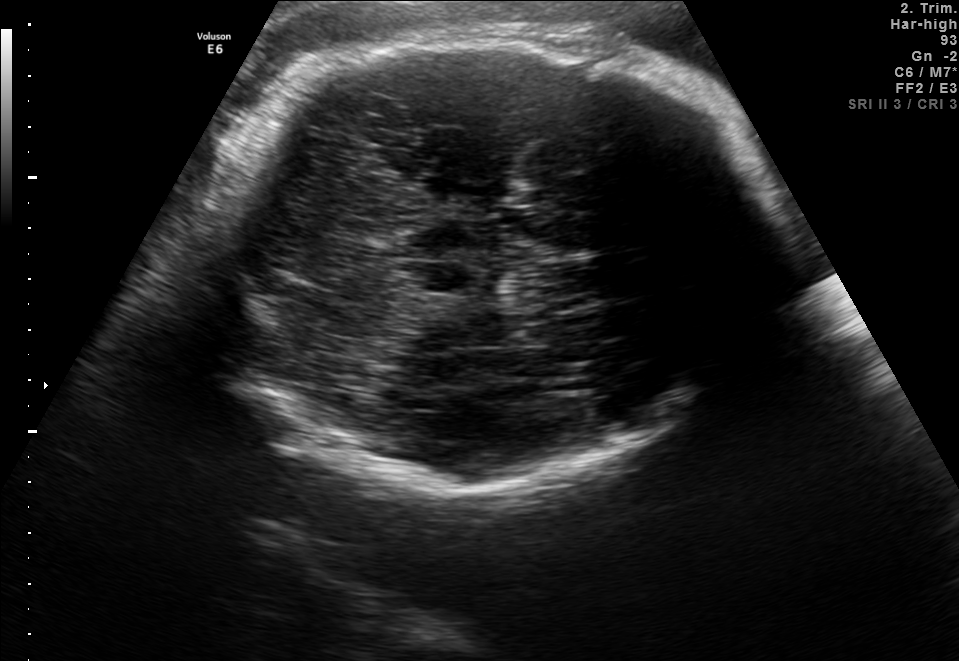
In this fetal brain, trans-thalamic plane, give the bounding box of the fetal head.

[206,31,773,490]